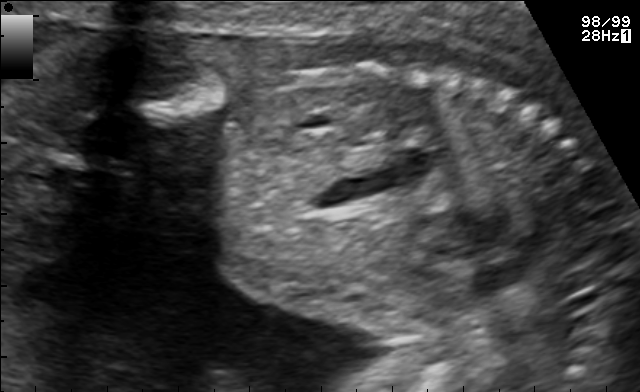
Which standard ultrasound plane is shown: fetal abdomen, fetal brain, fetal femur, fetal thorax, maternal cervix, or other? If it's fetal brain and one of the three standard brain planes (trans-thalamic, trans-cerebellum, trans-ventricular), name which.

Other